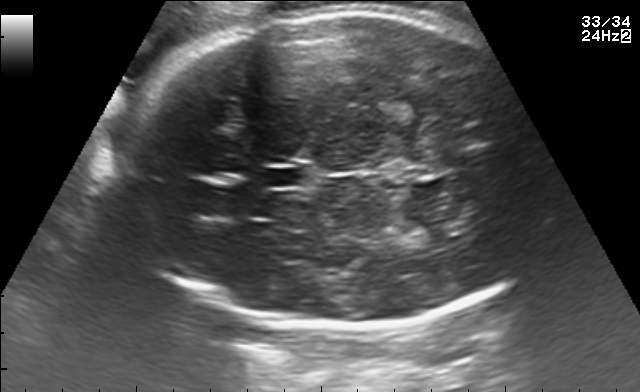
In this fetal brain, trans-thalamic plane, give the bounding box of the cavum septum pellucidum.

[264,169,306,186]